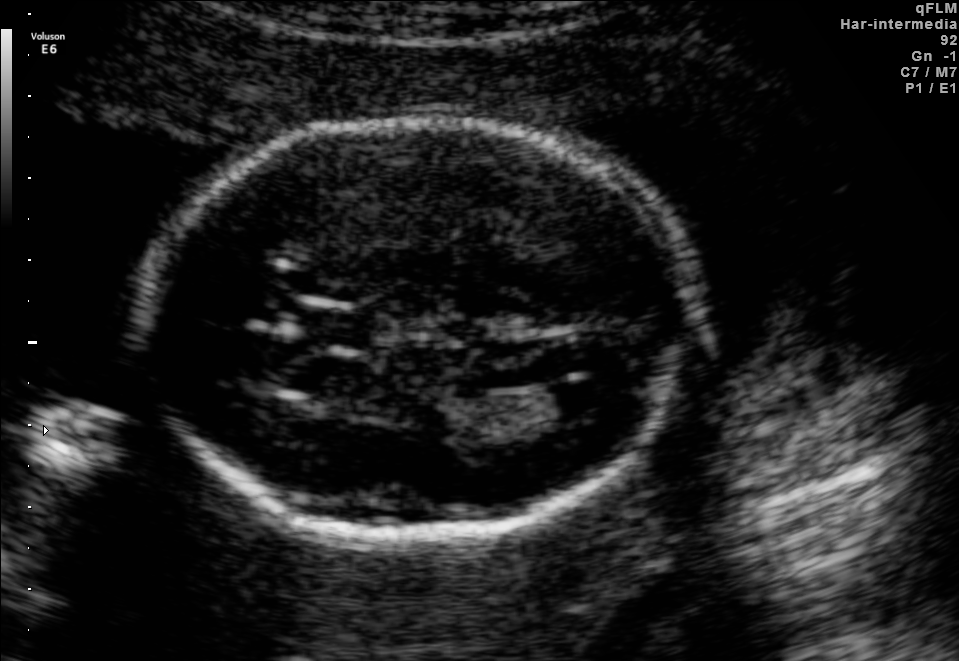
Fetal brain, trans-ventricular plane. Locate the fetal head.

Head: [133,111,706,546]